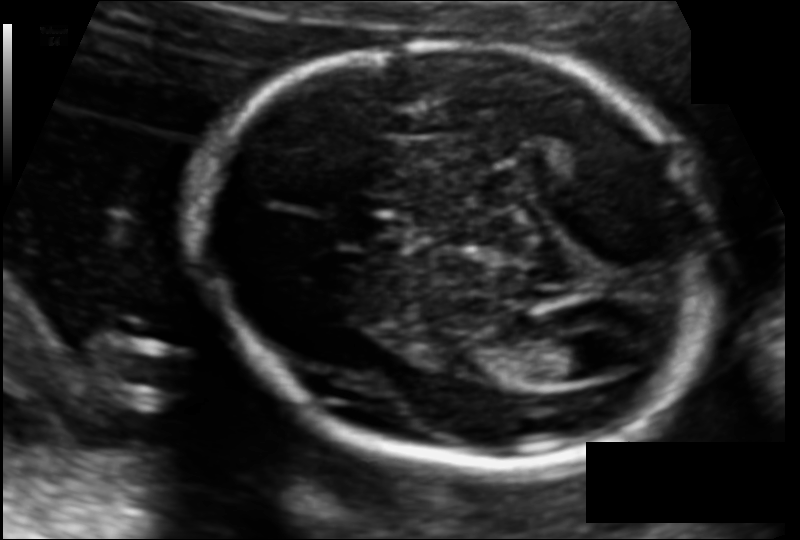
Estimate the fetal head circumference from this 2D ultrasound.

Head circumference: 167.8 mm (image width 87.7 mm).